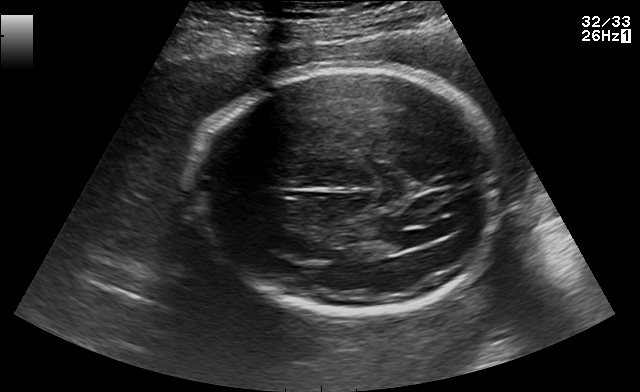
Fetal brain, trans-ventricular plane. Locate the lateral ventricle.

Lateral ventricle: [382,217,440,255]